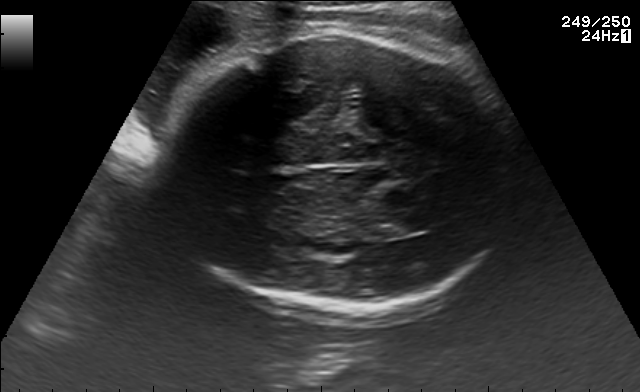
In this fetal brain, trans-thalamic plane, give the bounding box of the fetal head.

[162,34,521,308]